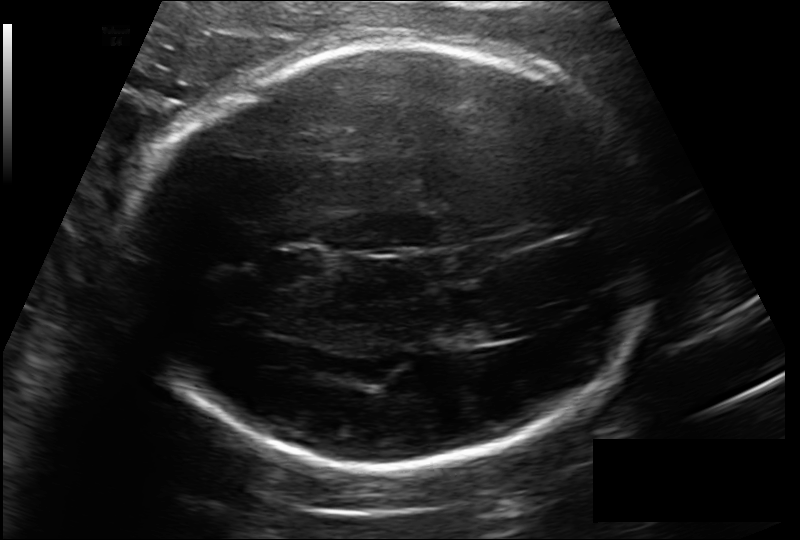
Estimate the fetal head circumference from this 2D ultrasound.

Head circumference: 280.2 mm (image width 148.1 mm).